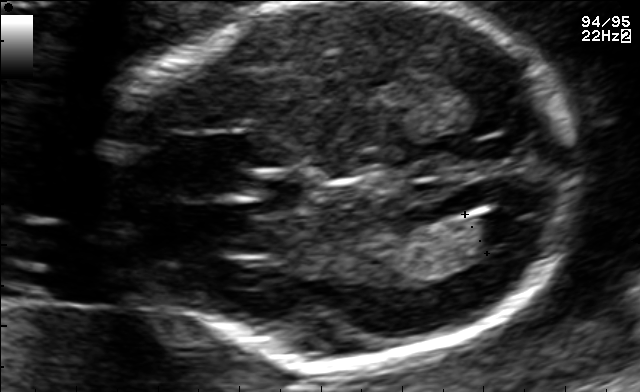
In this fetal brain, trans-ventricular plane, give the bounding box of the cavum septum pellucidum.

[236,180,299,210]